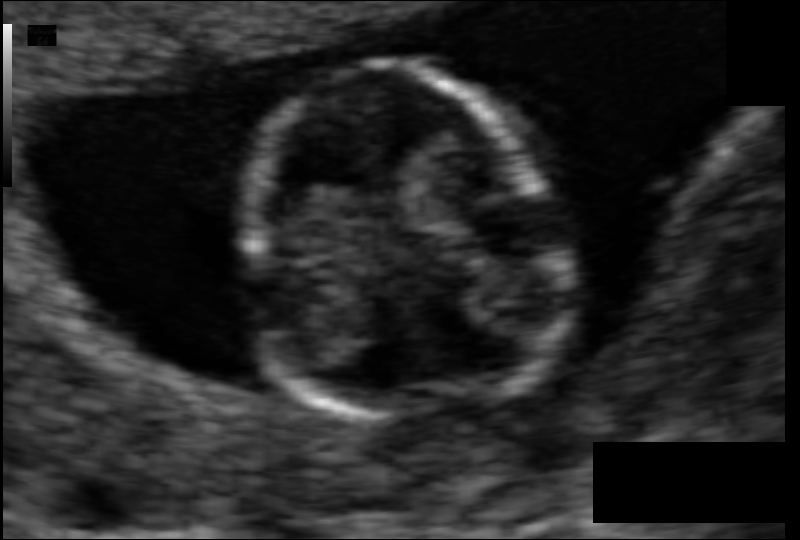
Fetal head ultrasound. Image width: 49.5 mm. Give [x1,y1,x2,y2] bounding boxes for each visible structure among: fetal head, CSP, LV.

Head: [240,65,561,416]